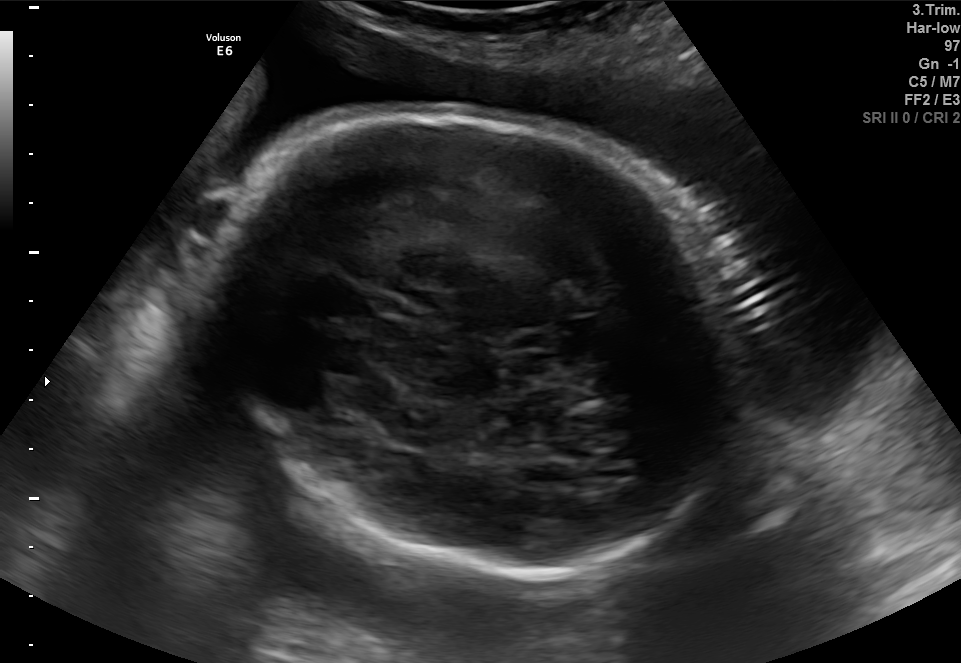
Fetal brain, trans-thalamic plane. Locate the fetal head.

Head: [190,107,763,578]